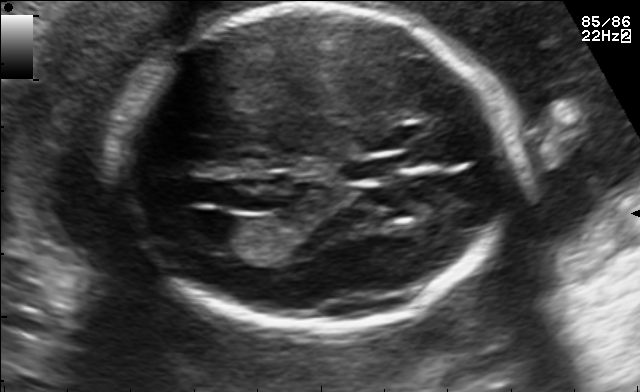
Fetal brain, trans-ventricular plane. Where is the lateral ventricle?

Lateral ventricle bounding box: [169,206,251,256]